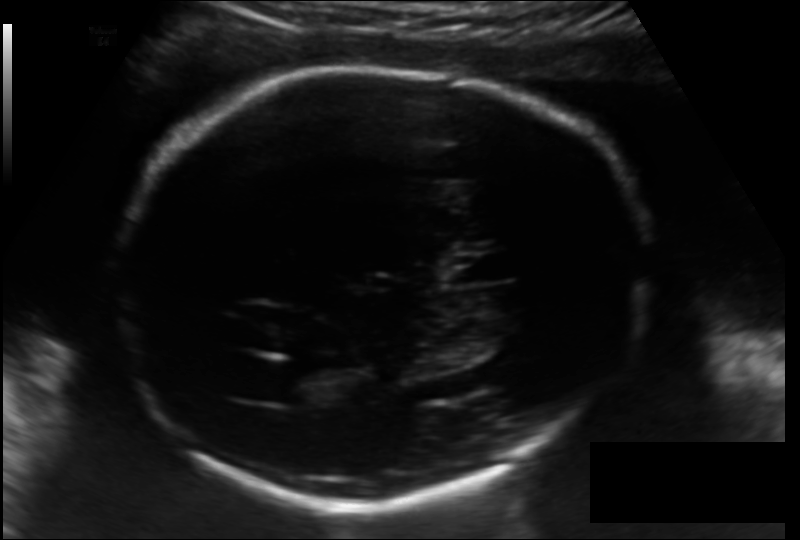
What is the fetal head circumference? Image width is 125.8 mm.

244.7 mm